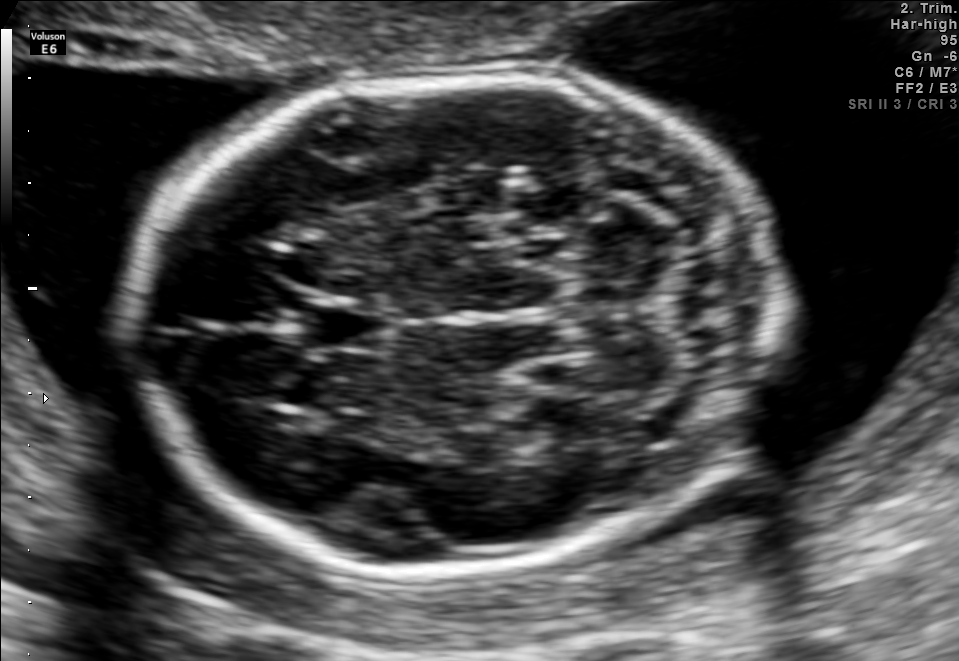
Which standard ultrasound plane is shown: fetal abdomen, fetal brain, fetal femur, fetal thorax, maternal cervix, or other? If it's fetal brain and one of the three standard brain planes (trans-thalamic, trans-cerebellum, trans-ventricular), name which.

Fetal brain (trans-cerebellum plane)